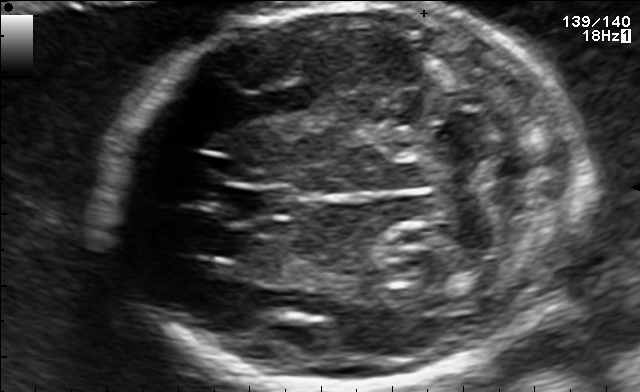
Fetal brain, trans-cerebellum plane. Locate the fetal head and, if visible, the cavum septum pellucidum (CSP) and lateral ventricle (LV). Give bounding boxes as [x1,y1,x2,y2].

Head: [107,5,587,388]
CSP: [230,185,294,219]